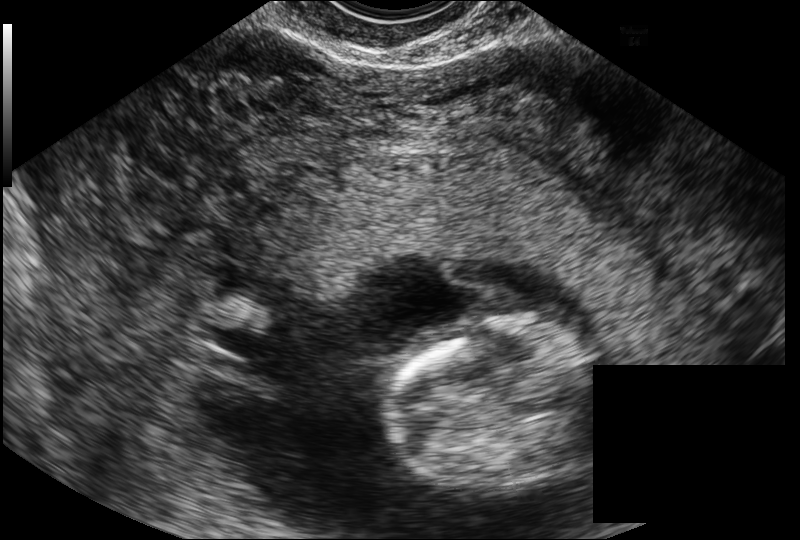
Measure the fetal head circumference shown in this ultrasound image. Image width: 90.9 mm.

Head circumference: 69.5 mm.